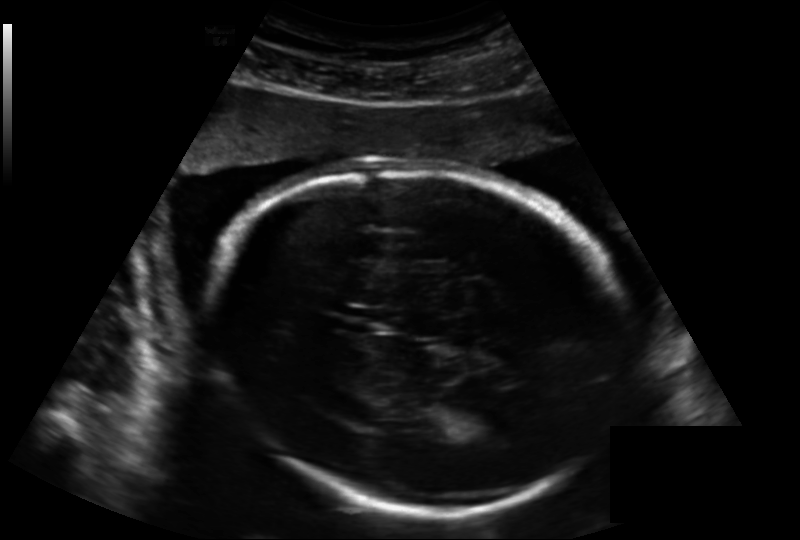
In this fetal head ultrasound, give bounding boxes for the head outline, cavum septum pellucidum (CSP), and lateral ventricle (LV), where visible. Image width: 150.3 mm.

Head: [204,167,632,510]